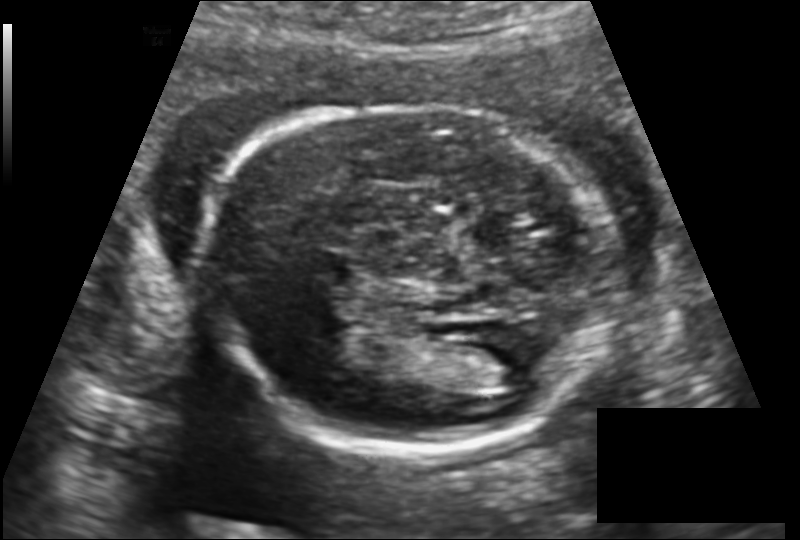
Estimate the fetal head circumference from this 2D ultrasound.

Head circumference: 171.1 mm (image width 111.5 mm).